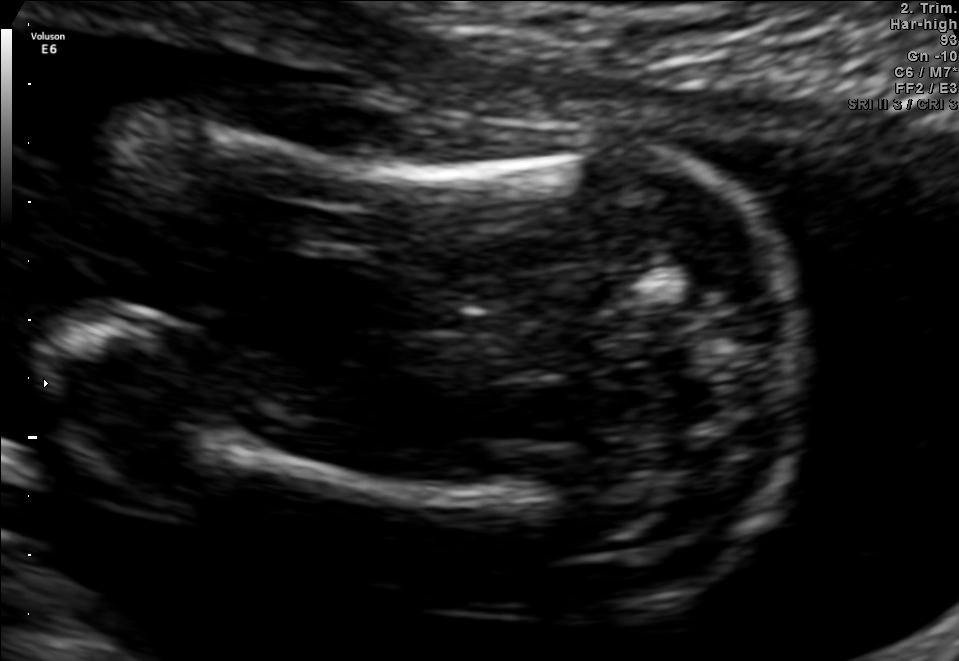
Identify the standard plane in this ultrasound image: fetal abdomen, fetal brain, fetal femur, fetal thorax, maternal cervix, or other. If it's fetal brain and one of the three standard brain planes (trans-thalamic, trans-cerebellum, trans-ventricular), name which.

Fetal femur